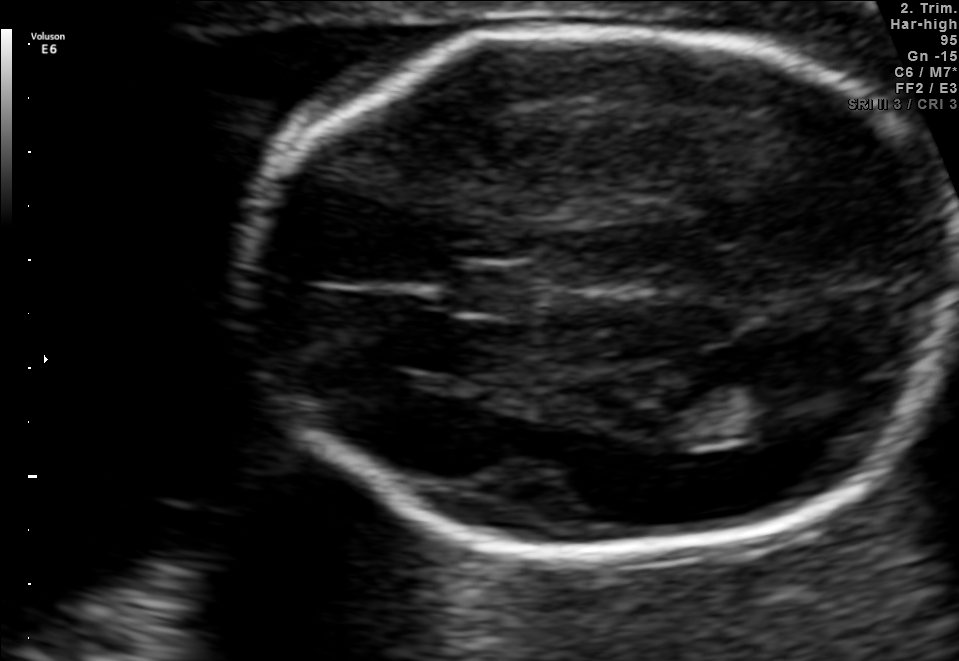
Classify this ultrasound image as one of these — fetal abdomen, fetal brain, fetal femur, fetal thorax, maternal cervix, or other. If it's fetal brain and one of the three standard brain planes (trans-thalamic, trans-cerebellum, trans-ventricular), name which.

Fetal brain (trans-thalamic plane)